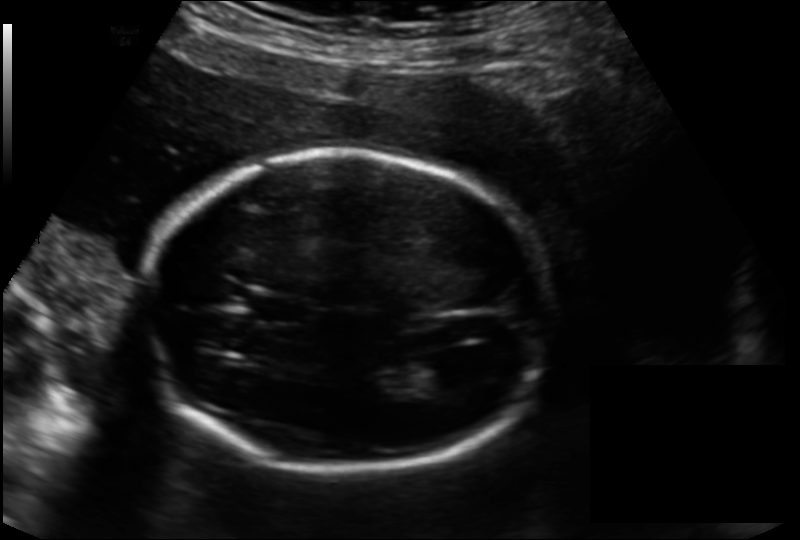
From this fetal ultrasound, estimate the head circumference (image width 133.1 mm).

Head circumference: 197.8 mm.